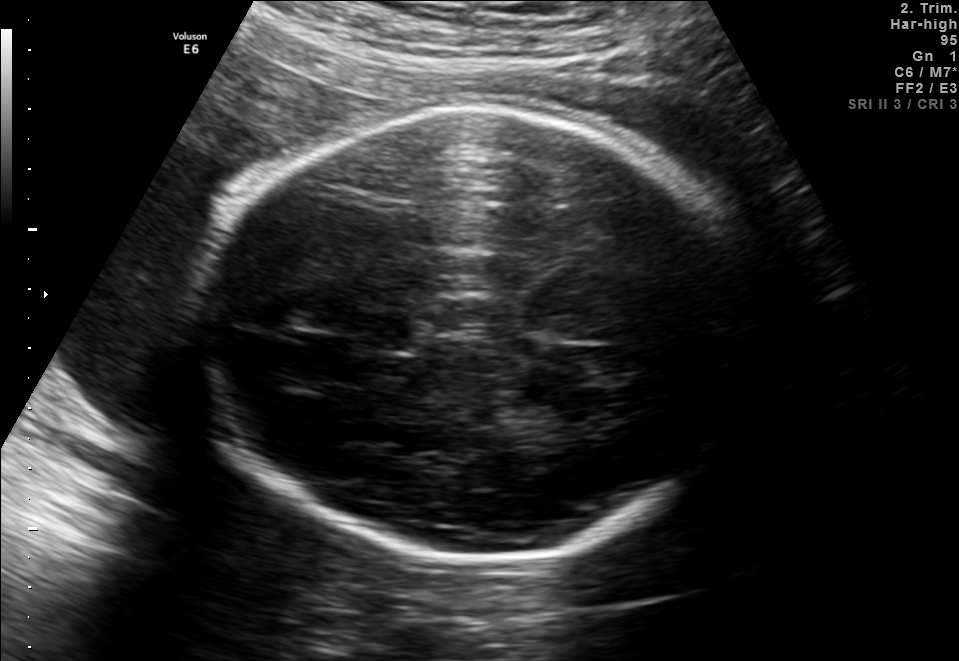
Identify the standard plane in this ultrasound image: fetal abdomen, fetal brain, fetal femur, fetal thorax, maternal cervix, or other. If it's fetal brain and one of the three standard brain planes (trans-thalamic, trans-cerebellum, trans-ventricular), name which.

Fetal brain (trans-thalamic plane)